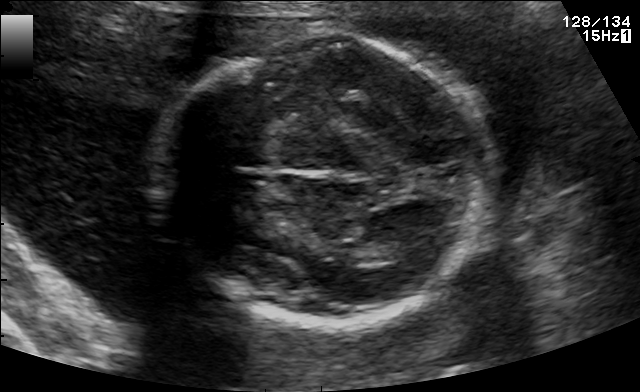
Fetal brain, trans-thalamic plane. Locate the fetal head and, if visible, the cavum septum pellucidum (CSP) and lateral ventricle (LV). Give bounding boxes as [x1,y1,x2,y2].

Head: [153,38,495,323]
Lateral ventricle: [369,235,427,266]